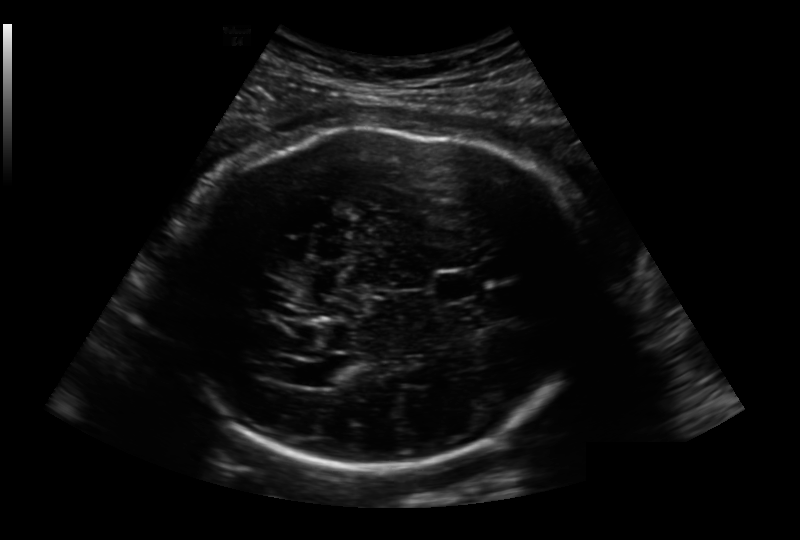
Fetal head ultrasound. Image width: 188.6 mm. Locate the lateral ventricle.

Lateral ventricle: [310,364,352,386]